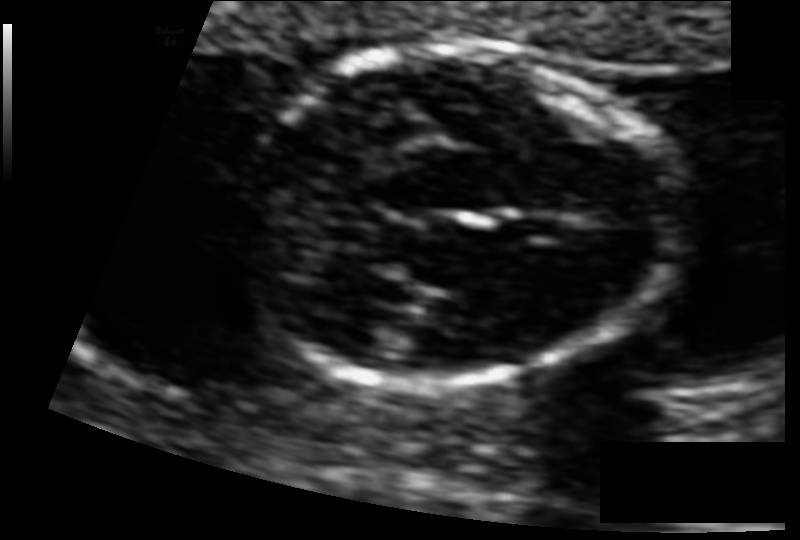
In this fetal head ultrasound, give bounding boxes for the head outline, cavum septum pellucidum (CSP), and lateral ventricle (LV), where visible. Image width: 58.4 mm.

Head: [240,48,677,390]
CSP: [503,212,559,242]